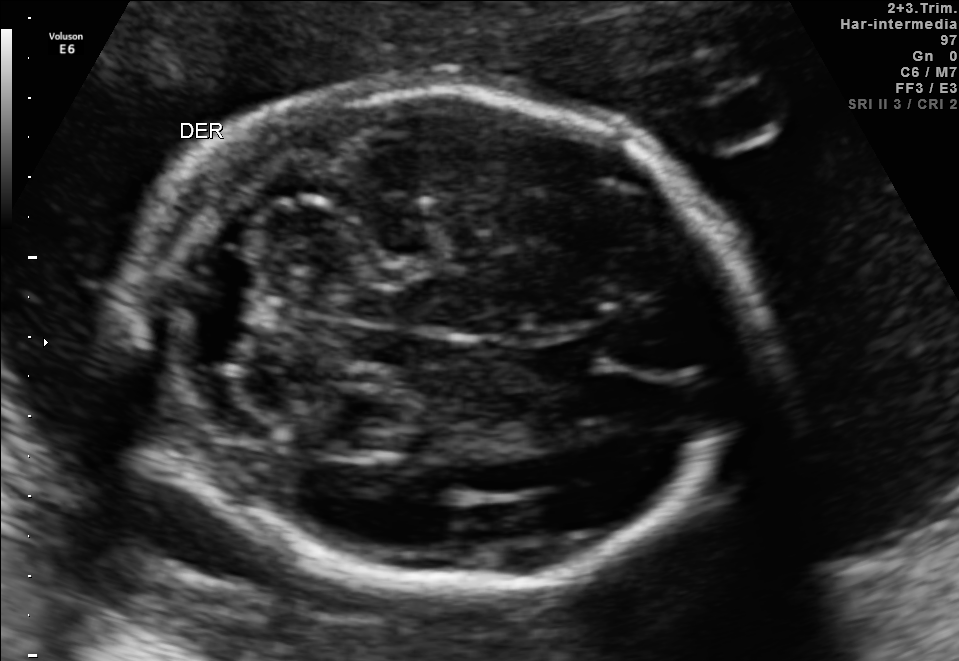
In this fetal brain, trans-cerebellum plane, give the bounding box of the fetal head.

[128,91,757,586]